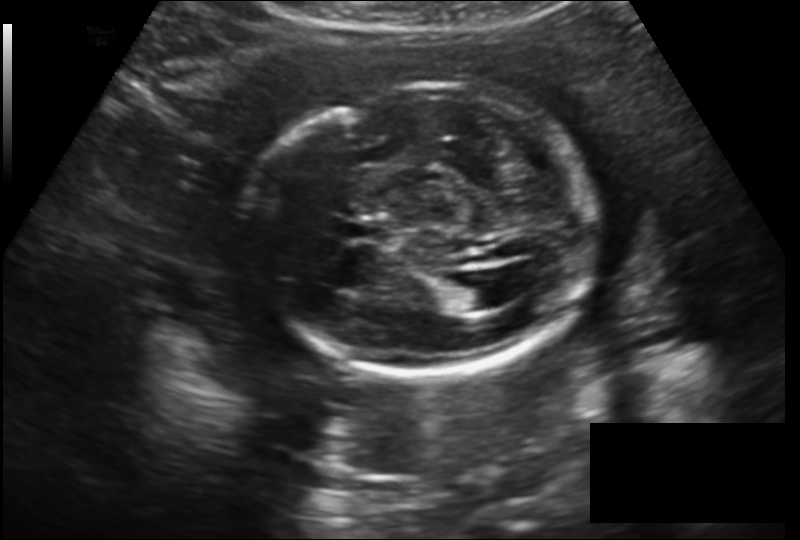
Estimate the fetal head circumference from this 2D ultrasound.

Head circumference: 191.7 mm (image width 145.7 mm).